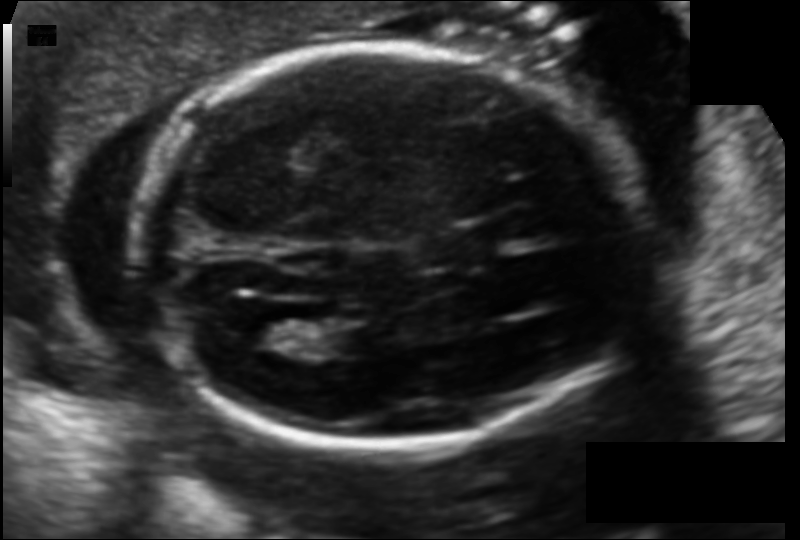
Estimate the fetal head circumference from this 2D ultrasound.

Head circumference: 175.1 mm (image width 96.5 mm).